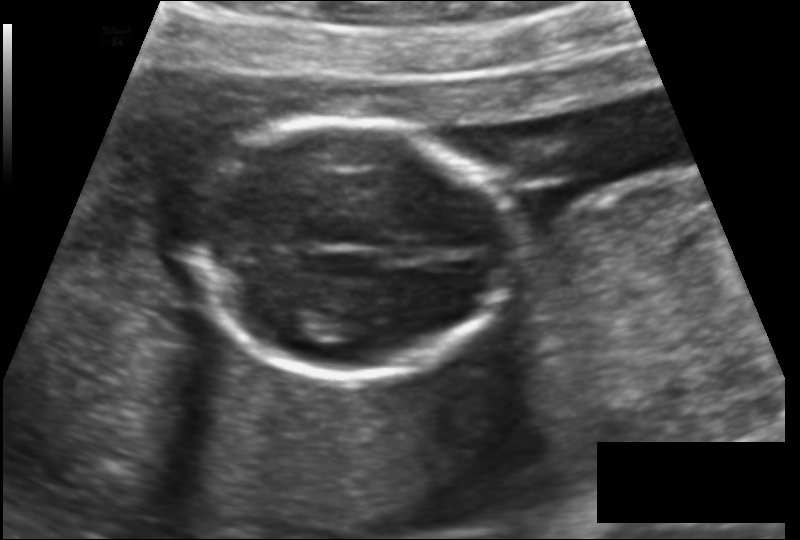
What is the fetal head circumference? Image width is 109.0 mm.

126.2 mm